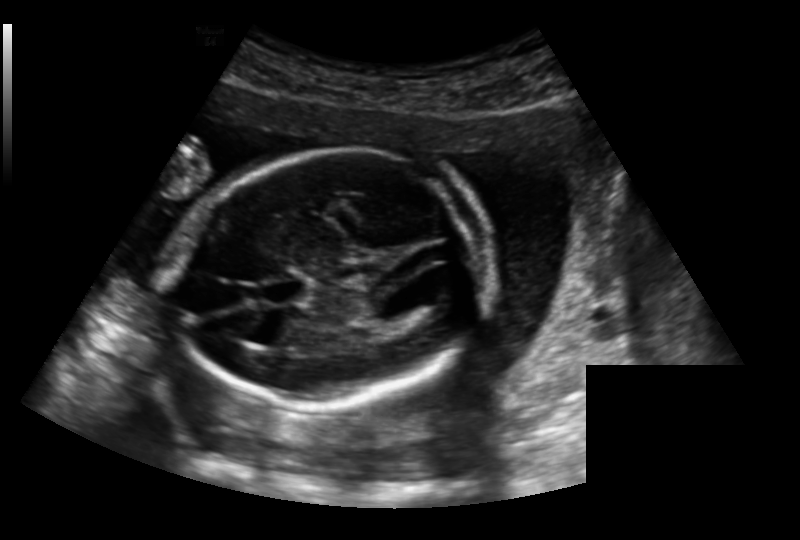
Fetal head ultrasound. Image width: 152.5 mm. Give [x1,y1,x2,y2] bounding boxes for each visible structure among: fetal head, CSP, LV.

Head: [177,149,483,404]
CSP: [263,275,307,306]
Lateral ventricle: [404,262,461,306]